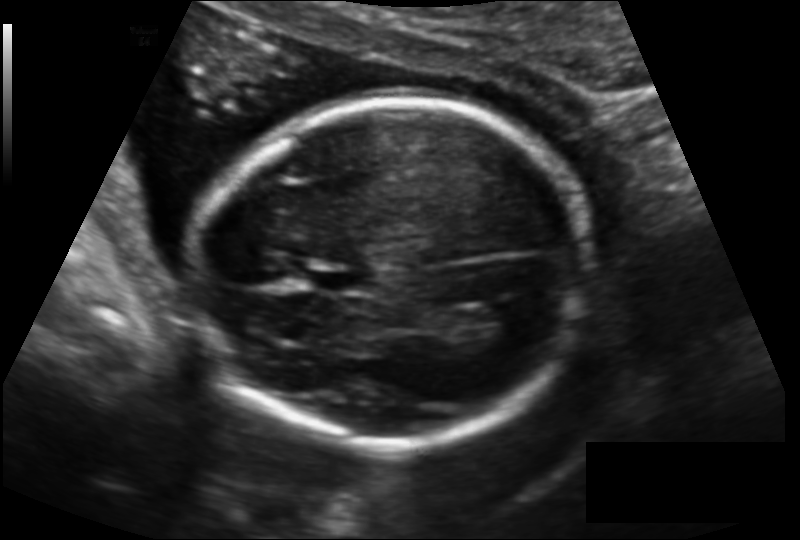
Estimate the fetal head circumference from this 2D ultrasound.

Head circumference: 167.3 mm (image width 111.8 mm).